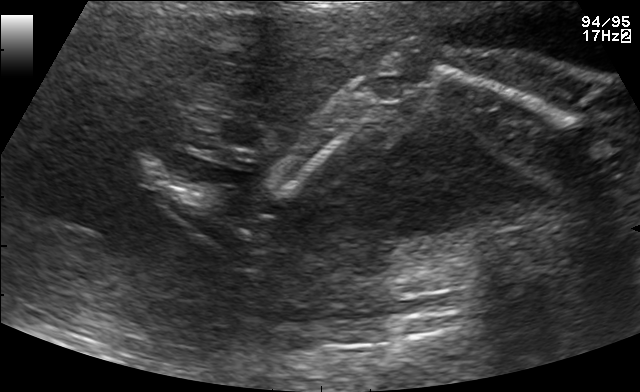
Classify this ultrasound image as one of these — fetal abdomen, fetal brain, fetal femur, fetal thorax, maternal cervix, or other. If it's fetal brain and one of the three standard brain planes (trans-thalamic, trans-cerebellum, trans-ventricular), name which.

Fetal femur